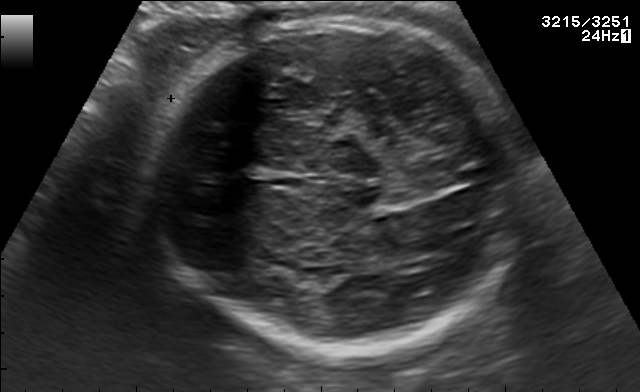
Fetal brain, trans-thalamic plane. Locate the fetal head and, if visible, the cavum septum pellucidum (CSP) and lateral ventricle (LV). Give bounding boxes as [x1,y1,x2,y2].

Head: [142,20,522,356]